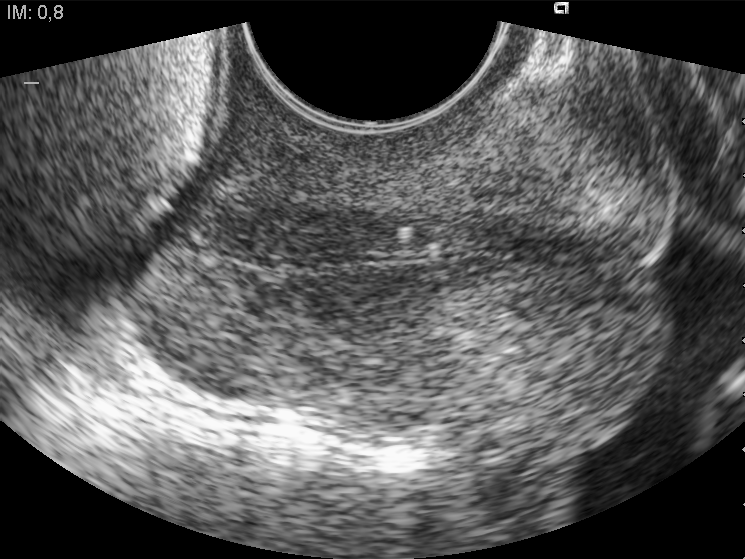
Identify the standard plane in this ultrasound image: fetal abdomen, fetal brain, fetal femur, fetal thorax, maternal cervix, or other. If it's fetal brain and one of the three standard brain planes (trans-thalamic, trans-cerebellum, trans-ventricular), name which.

Maternal cervix